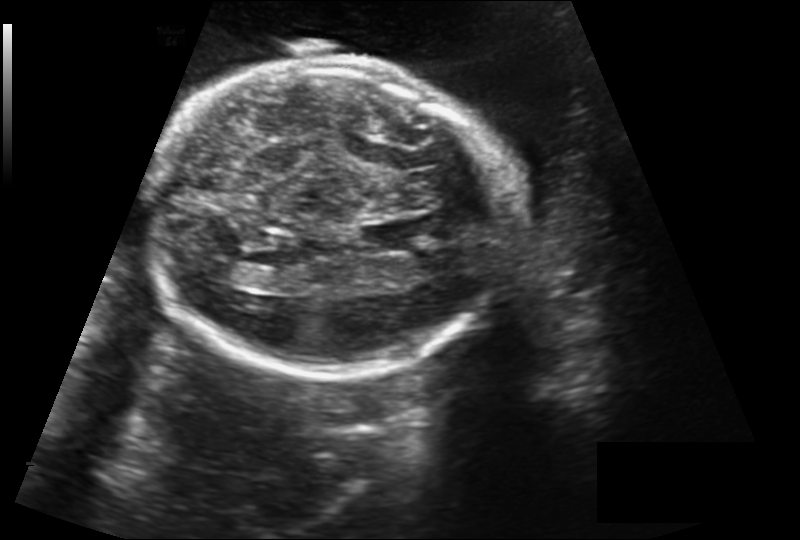
Fetal head ultrasound. Image width: 169.6 mm. Locate the fetal head and, if visible, the cavum septum pellucidum (CSP) and lateral ventricle (LV). Give bounding boxes as [x1,y1,x2,y2].

Head: [152,58,511,376]